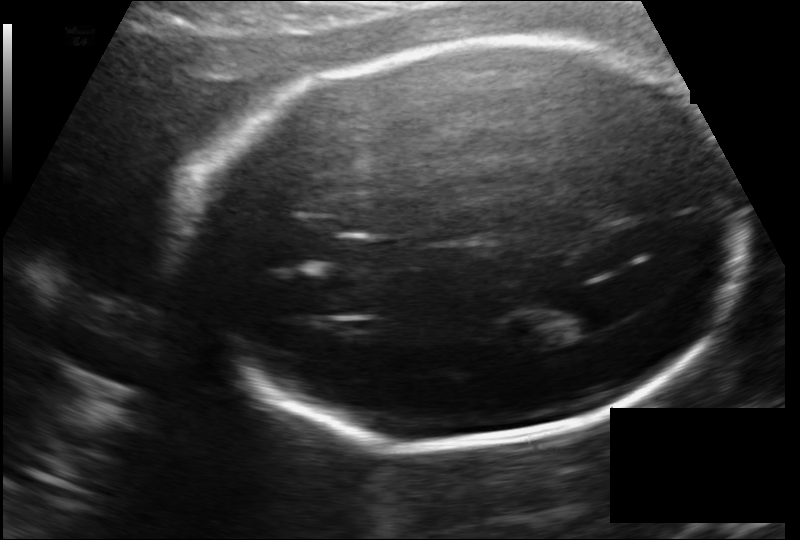
Fetal head ultrasound. Image width: 112.6 mm. Give [x1,y1,x2,y2] bounding boxes for each visible structure among: fetal head, CSP, LV.

Head: [192,44,743,449]
Lateral ventricle: [525,285,622,348]